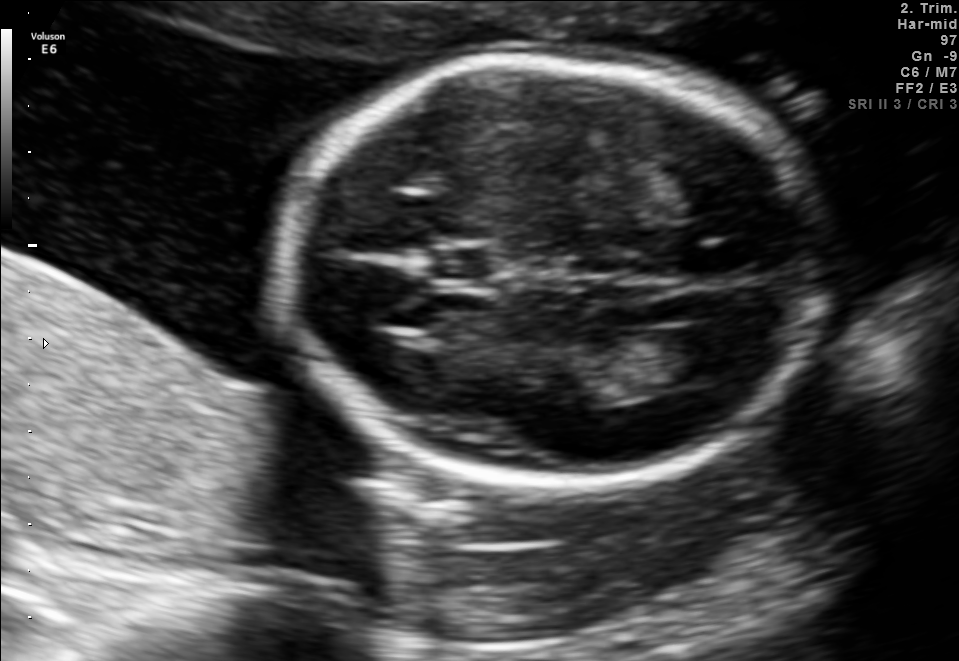
In this fetal brain, trans-ventricular plane, give bounding boxes for the head outline, cavum septum pellucidum (CSP), and lateral ventricle (LV), where visible.

Head: [268,50,843,495]
CSP: [434,250,488,277]
Lateral ventricle: [660,320,756,386]